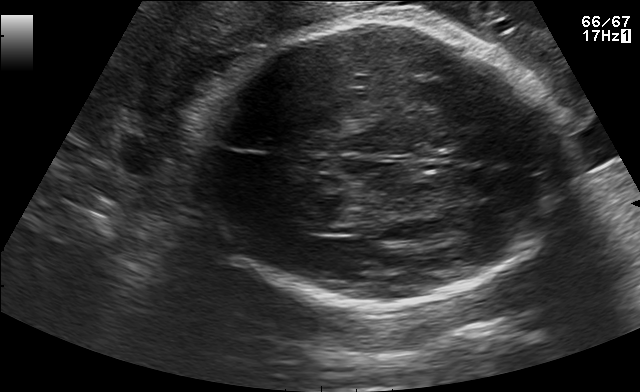
In this fetal brain, trans-thalamic plane, give the bounding box of the fetal head.

[188,20,568,306]